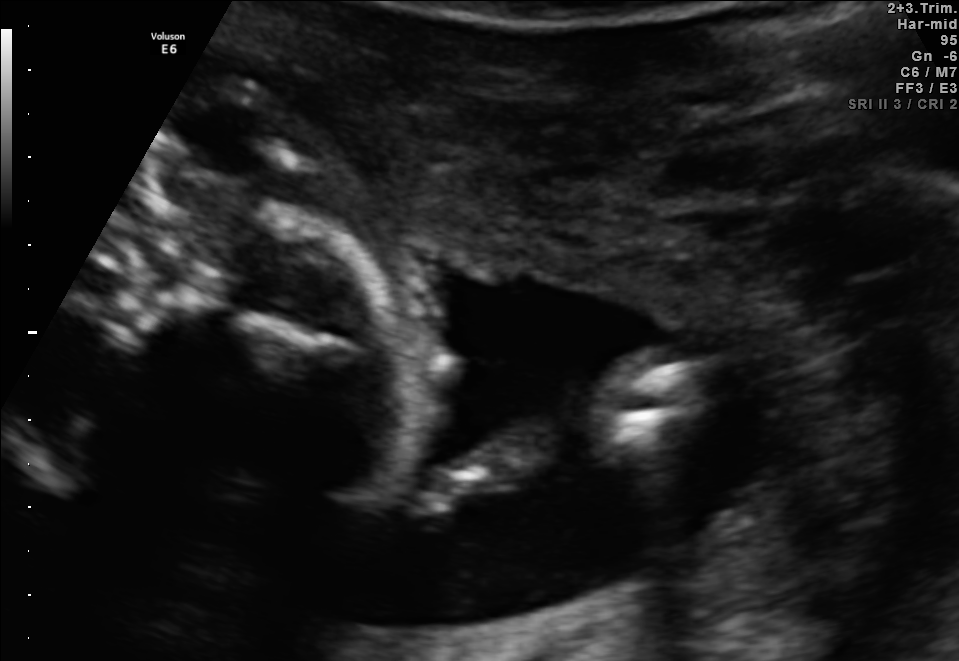
This is a 2D ultrasound frame. Does it show fetal abdomen, fetal brain, fetal femur, fetal thorax, maternal cervix, or other? If it's fetal brain and one of the three standard brain planes (trans-thalamic, trans-cerebellum, trans-ventricular), name which.

Other